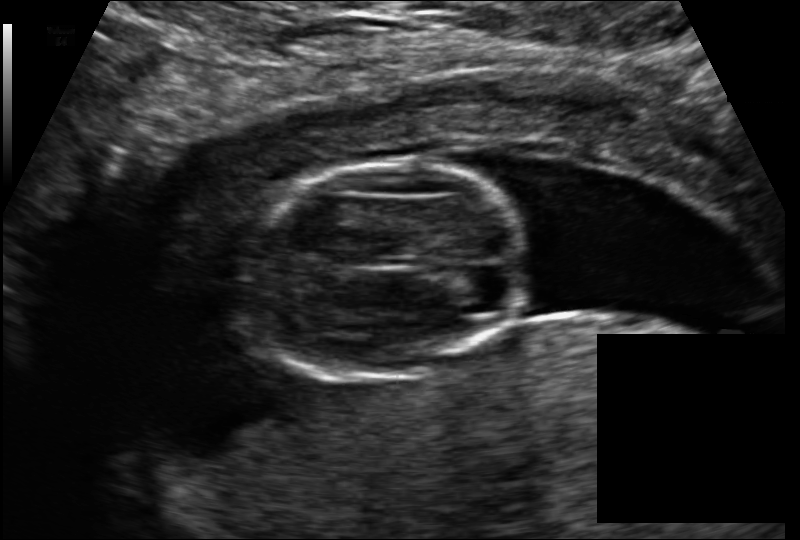
Estimate the fetal head circumference from this 2D ultrasound.

Head circumference: 94.8 mm (image width 91.0 mm).